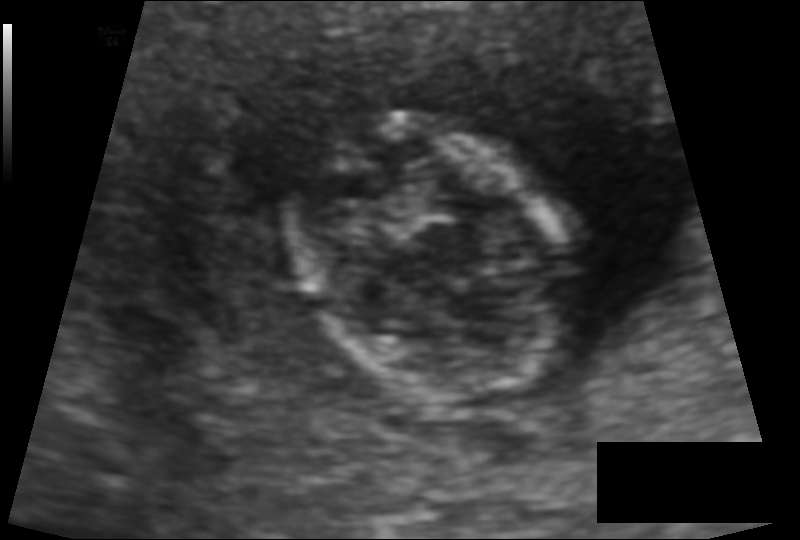
Estimate the fetal head circumference from this 2D ultrasound. Image width: 72.9 mm.

Head circumference: 79.3 mm.